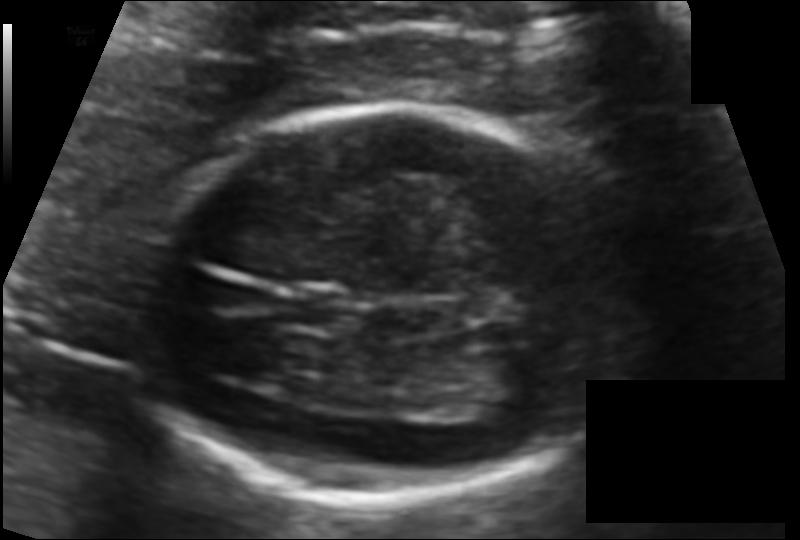
Fetal head ultrasound. Image width: 80.0 mm. Where is the fetal head?

Head bounding box: [141,105,632,499]